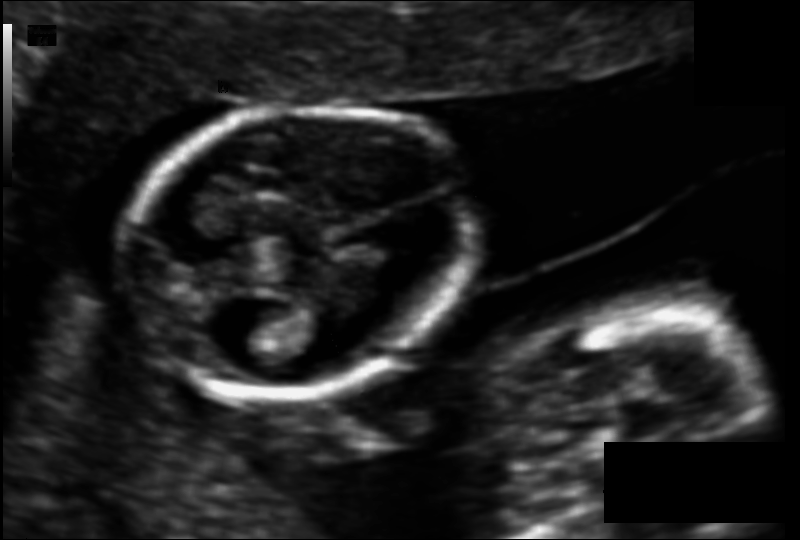
Measure the fetal head circumference shown in this ultrasound image. Image width: 76.3 mm.

Head circumference: 99.7 mm.